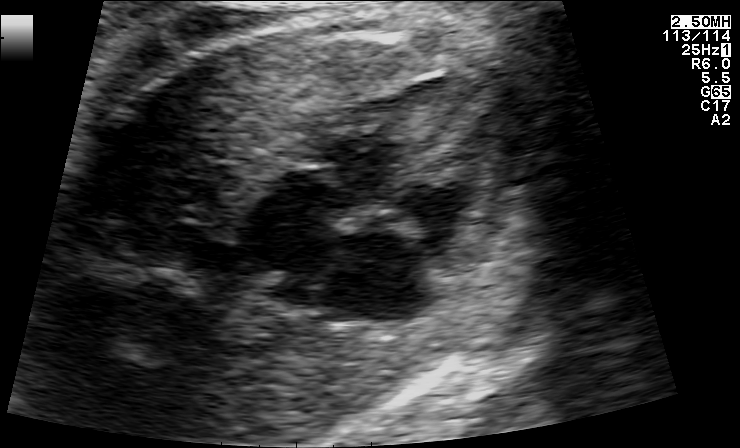
Classify this ultrasound image as one of these — fetal abdomen, fetal brain, fetal femur, fetal thorax, maternal cervix, or other. If it's fetal brain and one of the three standard brain planes (trans-thalamic, trans-cerebellum, trans-ventricular), name which.

Fetal thorax